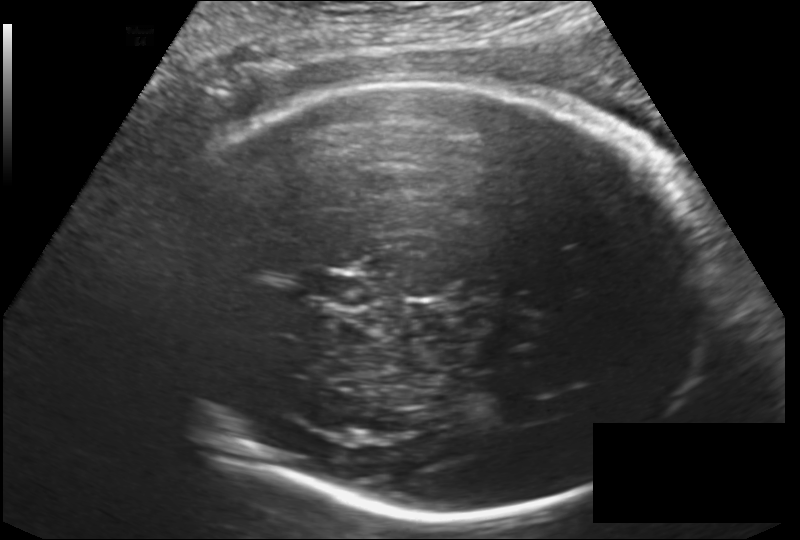
Fetal head ultrasound. Image width: 145.9 mm. Locate the cavum septum pellucidum.

CSP: [304,265,374,312]